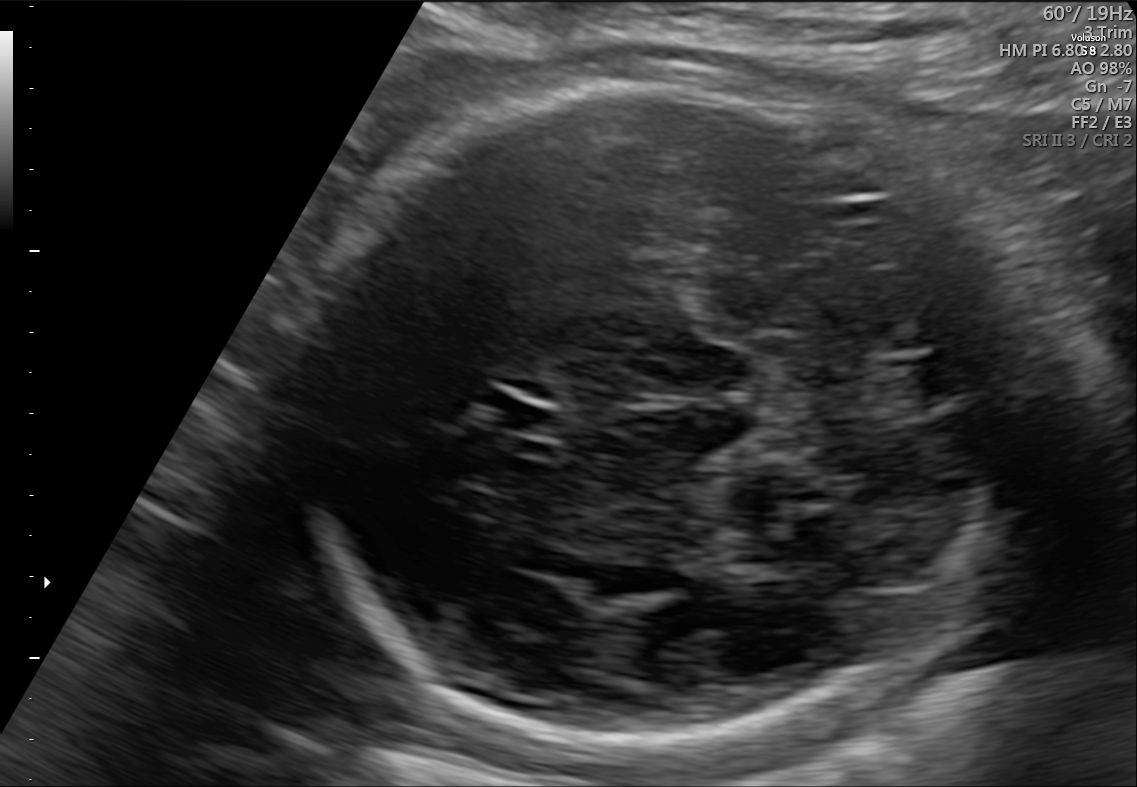
Fetal brain, trans-cerebellum plane. Locate the fetal head and, if visible, the cavum septum pellucidum (CSP) and lateral ventricle (LV). Give bounding boxes as [x1,y1,x2,y2].

Head: [302,83,982,756]
CSP: [478,385,562,445]